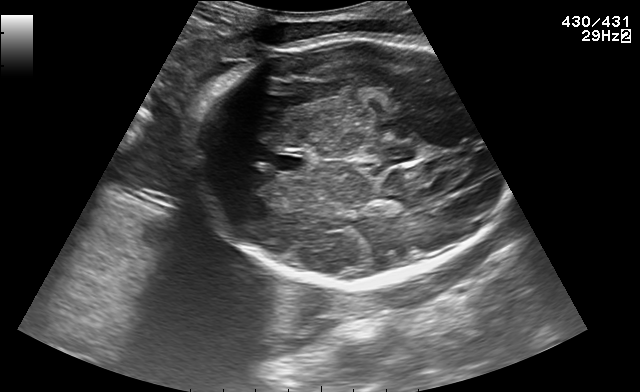
Fetal brain, trans-thalamic plane. Give [x1,y1,x2,y2] bounding boxes for each visible structure among: CSP, LV.

CSP: [272,151,307,171]